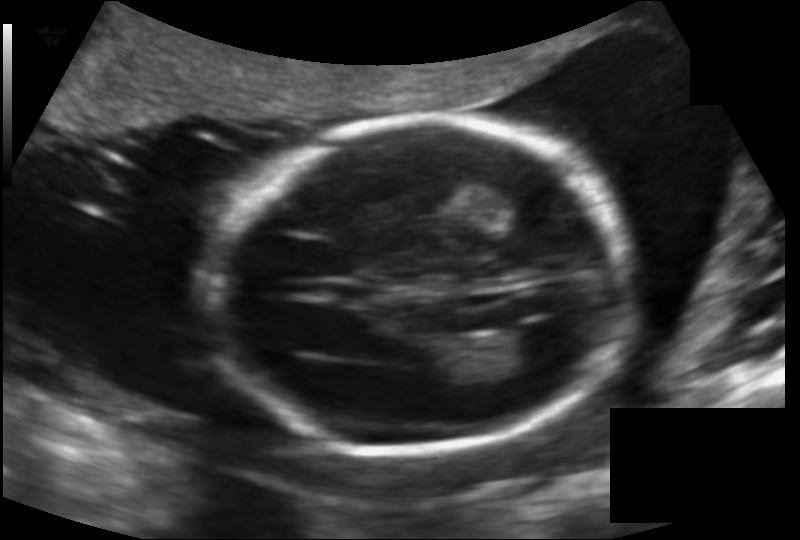
Fetal head ultrasound. Image width: 113.7 mm. Locate the lateral ventricle.

Lateral ventricle: [496,318,569,376]